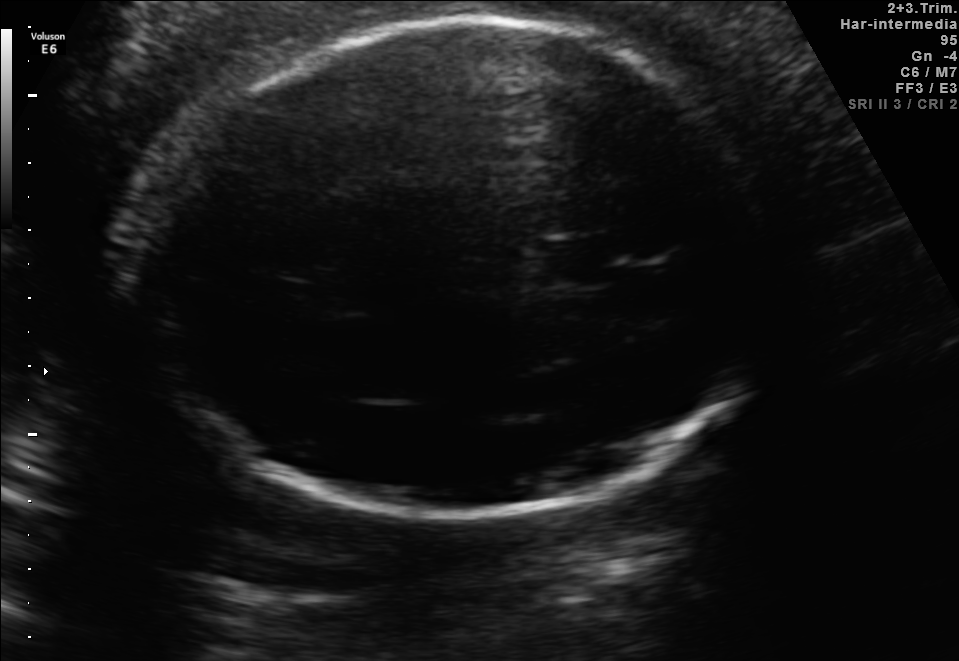
Fetal brain, trans-thalamic plane. Give [x1,y1,x2,y2] bounding boxes for each visible structure among: fetal head, CSP, LV.

Head: [137,22,762,517]
CSP: [536,237,608,285]